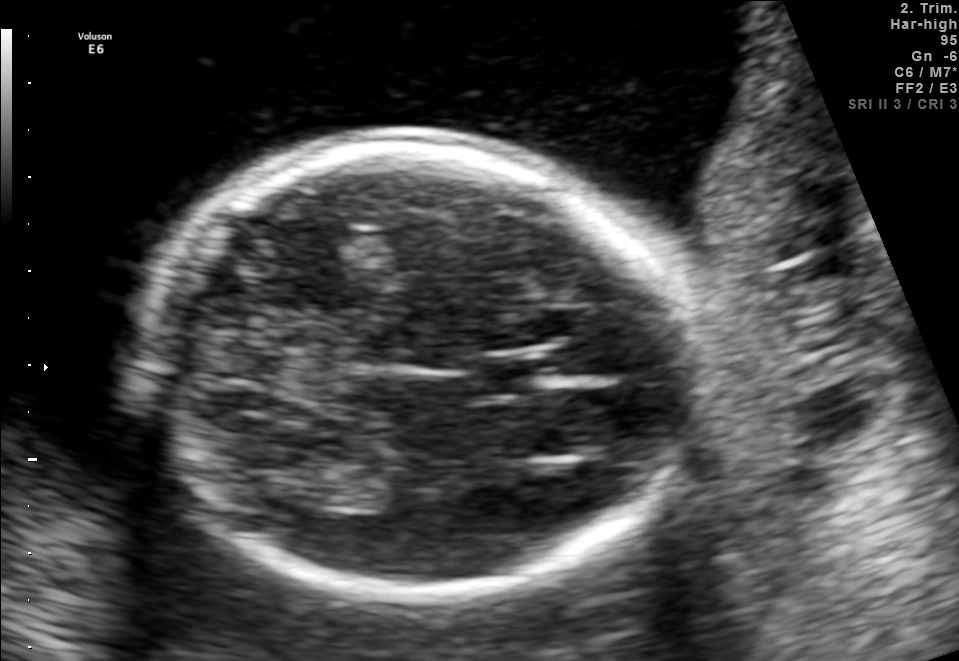
Fetal brain, trans-thalamic plane. Locate the fetal head and, if visible, the cavum septum pellucidum (CSP) and lateral ventricle (LV). Give bounding boxes as [x1,y1,x2,y2].

Head: [136,137,699,596]
CSP: [475,358,545,398]